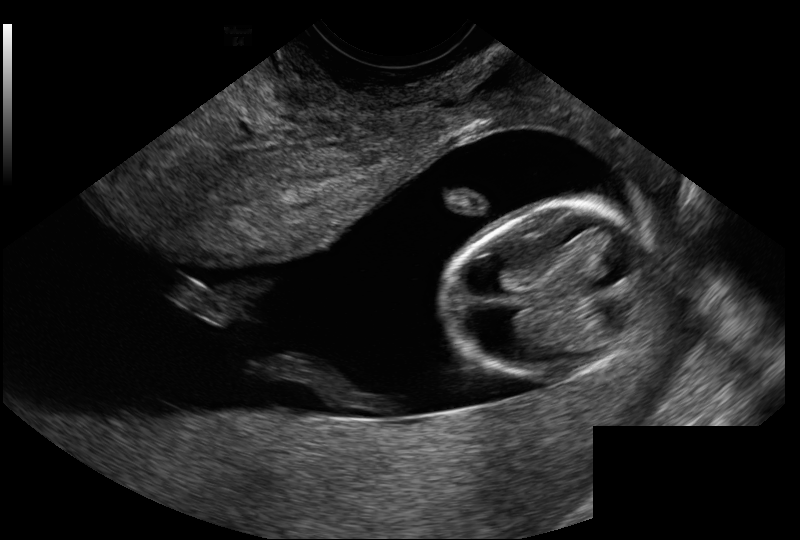
Fetal head ultrasound. Image width: 91.5 mm. Locate the fetal head.

Head: [450,202,650,379]